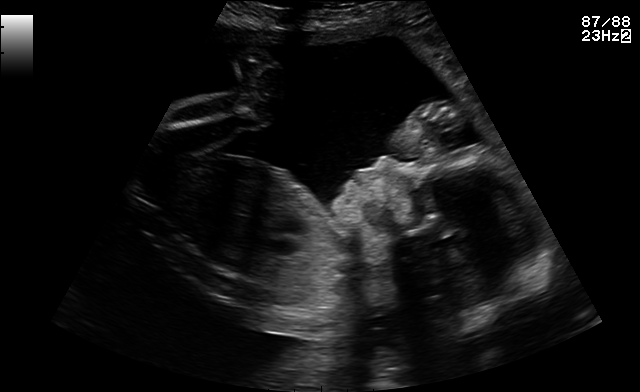
Which standard ultrasound plane is shown: fetal abdomen, fetal brain, fetal femur, fetal thorax, maternal cervix, or other? If it's fetal brain and one of the three standard brain planes (trans-thalamic, trans-cerebellum, trans-ventricular), name which.

Other